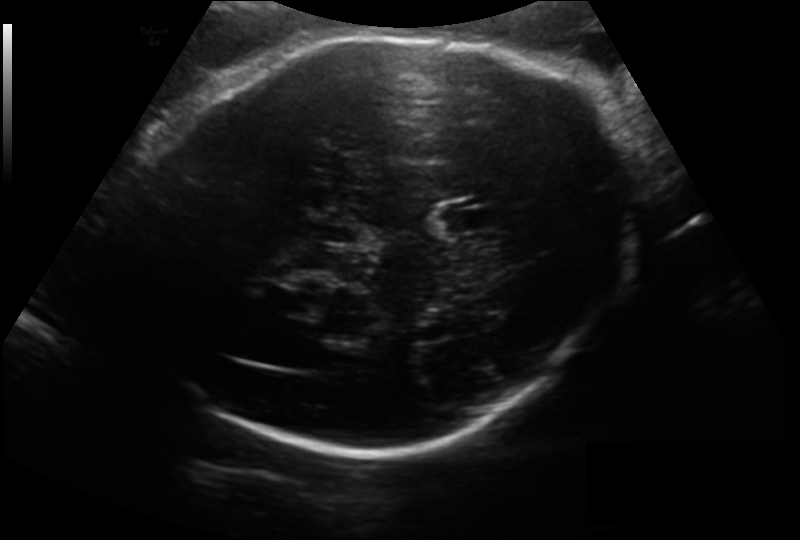
Fetal head ultrasound. Image width: 160.1 mm. Locate the fetal head and, if visible, the cavum septum pellucidum (CSP) and lateral ventricle (LV). Give bounding boxes as [x1,y1,x2,y2].

Head: [138,35,626,448]
CSP: [436,197,503,238]